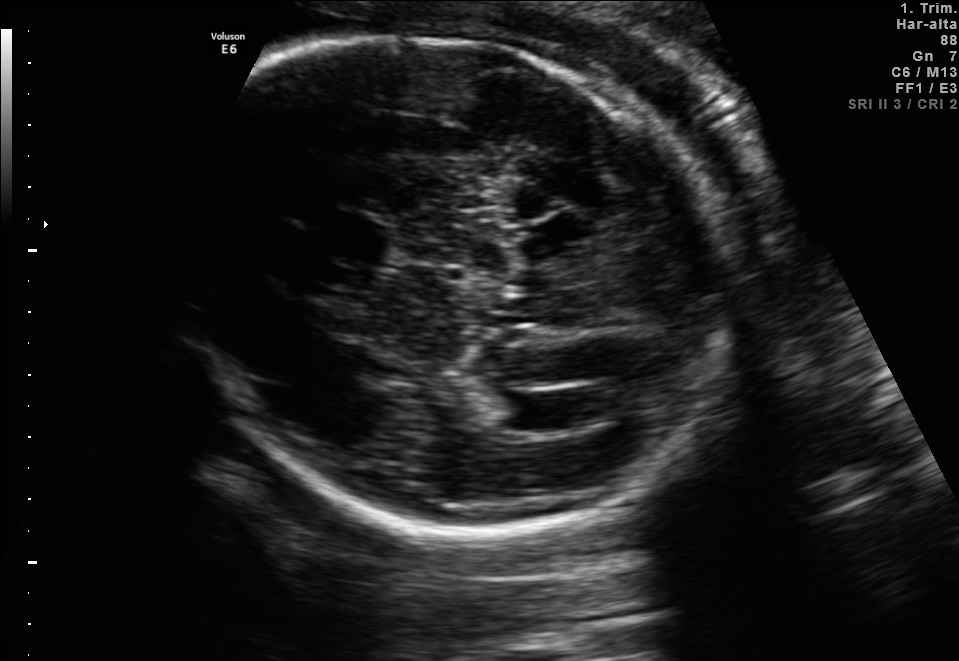
Fetal brain, trans-ventricular plane. Where is the lateral ventricle?

Lateral ventricle bounding box: [503,394,568,430]